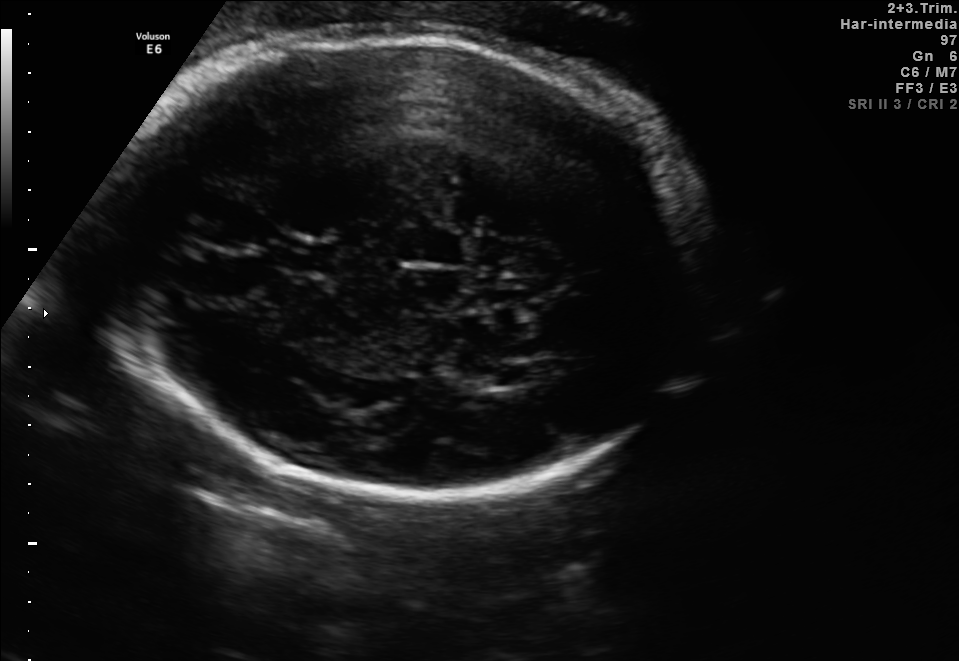
Fetal brain, trans-ventricular plane. Where is the lateral ventricle?

Lateral ventricle bounding box: [493,362,529,388]